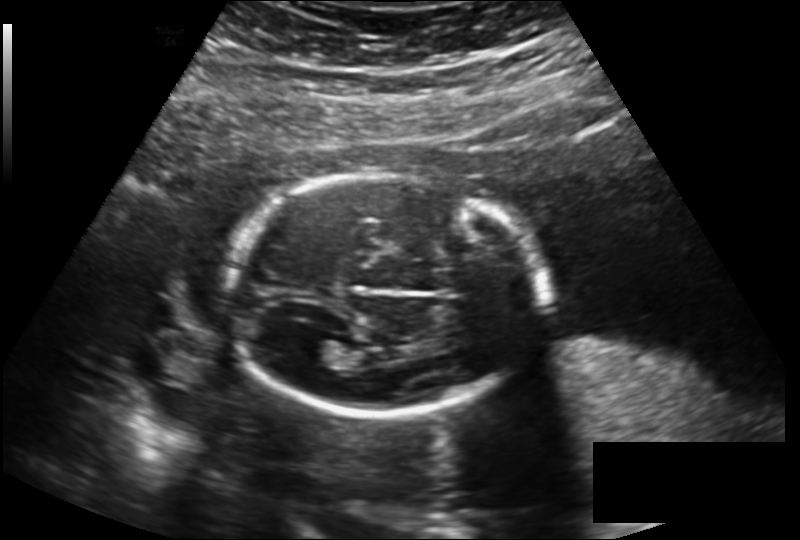
From this fetal ultrasound, estimate the head circumference (image width 150.8 mm).

Head circumference: 173.3 mm.